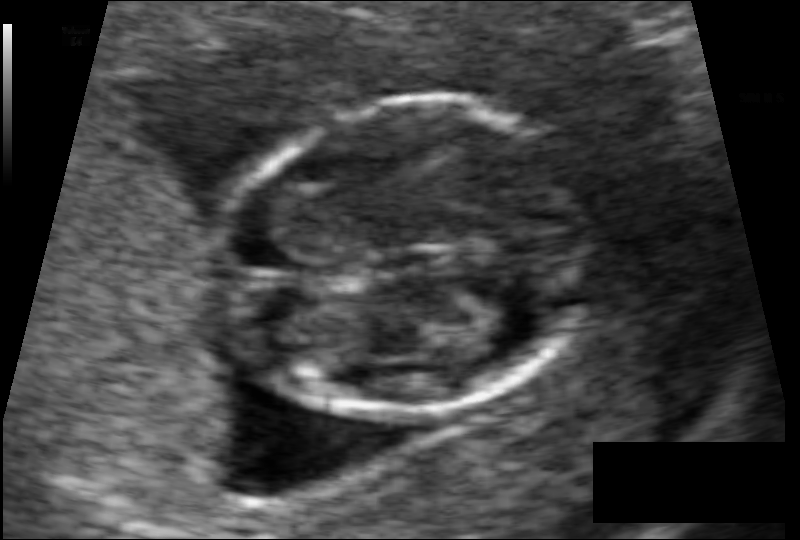
Measure the fetal head circumference shown in this ultrasound image. Image width: 48.9 mm.

Head circumference: 69.5 mm.